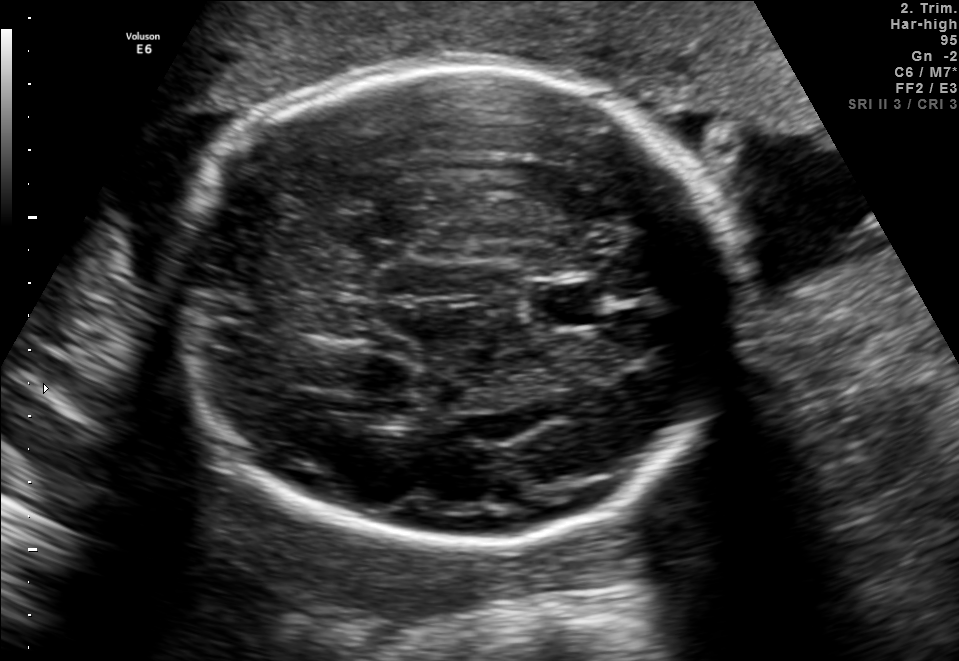
In this fetal brain, trans-thalamic plane, give bounding boxes for the head outline, cavum septum pellucidum (CSP), and lateral ventricle (LV), where visible.

Head: [174,64,731,547]
CSP: [533,281,603,330]
Lateral ventricle: [351,397,422,428]